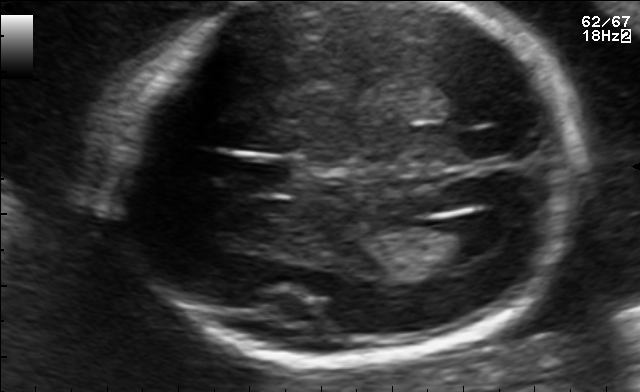
Fetal brain, trans-ventricular plane. Locate the lateral ventricle.

Lateral ventricle: [442,206,515,260]